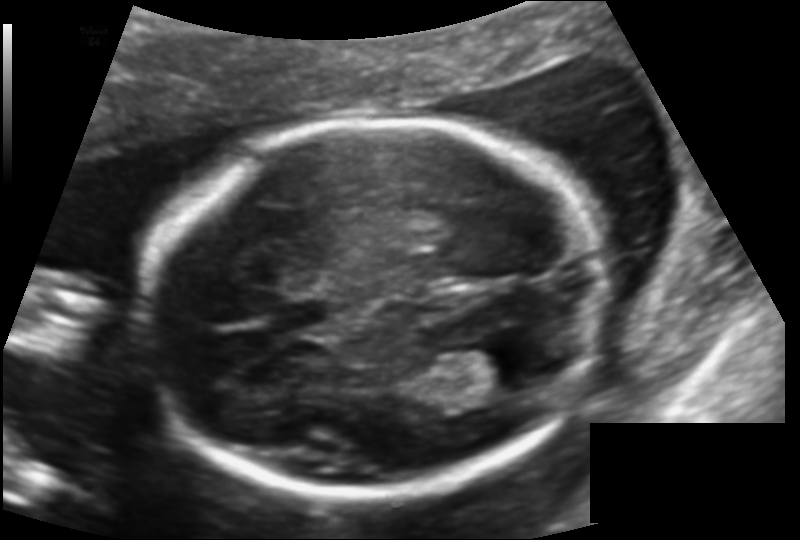
In this fetal head ultrasound, give bounding boxes for the head outline, cavum septum pellucidum (CSP), and lateral ventricle (LV), where visible. Image width: 105.2 mm.

Head: [147,118,603,495]
CSP: [267,294,336,336]
Lateral ventricle: [450,338,542,395]